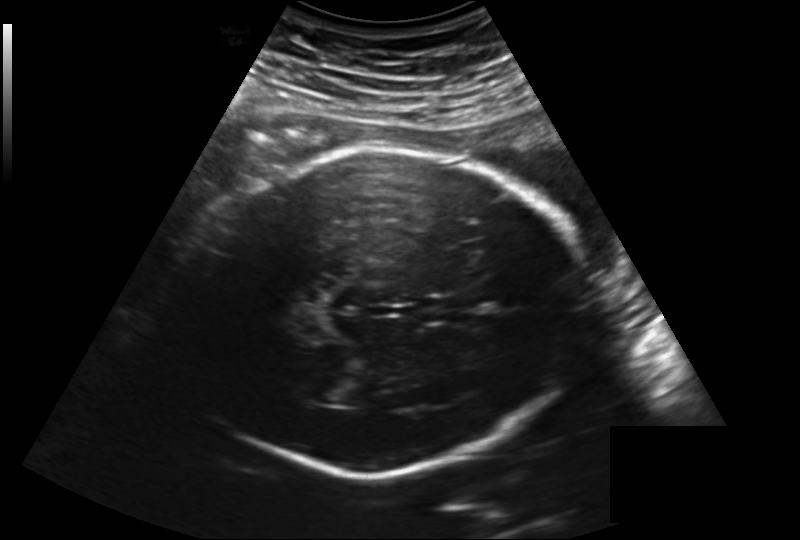
In this fetal head ultrasound, give bounding boxes for the head outline, cavum septum pellucidum (CSP), and lateral ventricle (LV), where visible. Image width: 175.2 mm.

Head: [174,147,587,476]
Lateral ventricle: [305,373,352,402]